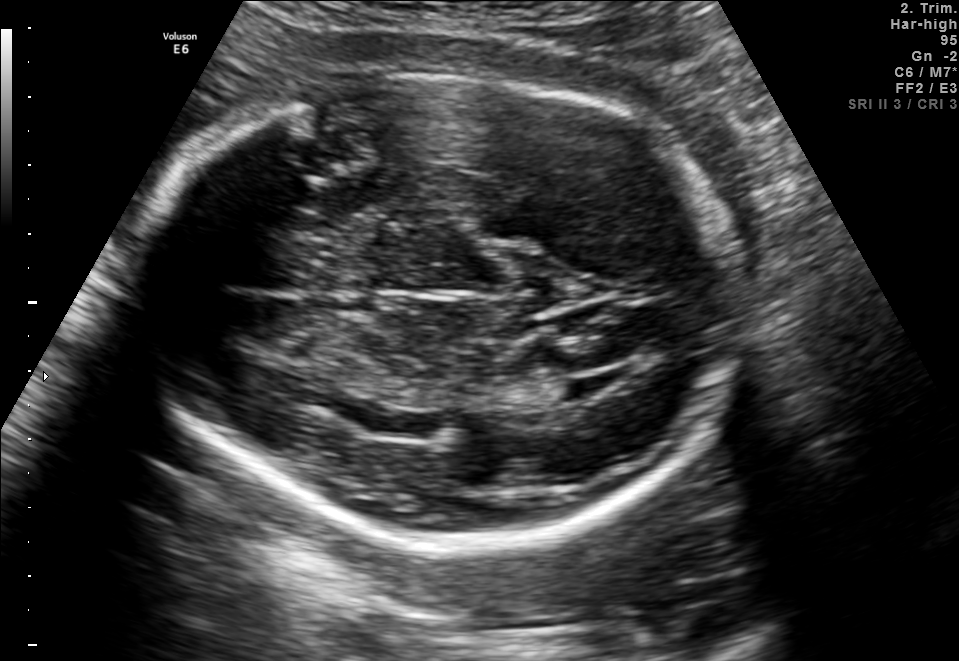
In this fetal brain, trans-thalamic plane, give bounding boxes for the head outline, cavum septum pellucidum (CSP), and lateral ventricle (LV), where visible.

Head: [138,78,739,541]
Lateral ventricle: [533,375,592,407]